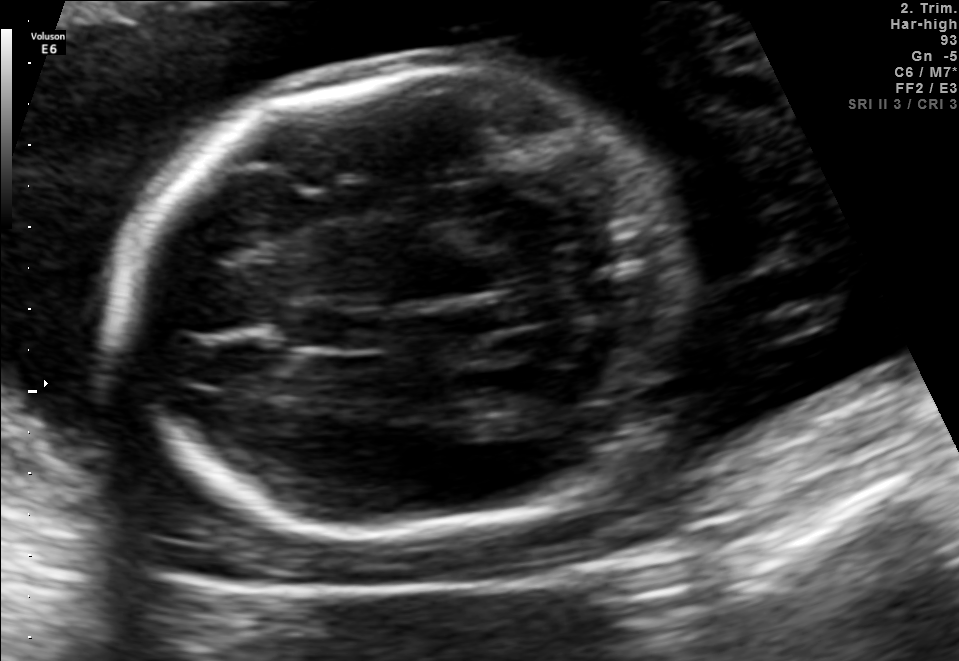
In this fetal brain, trans-cerebellum plane, give the bounding box of the cavum septum pellucidum.

[289,311,375,352]